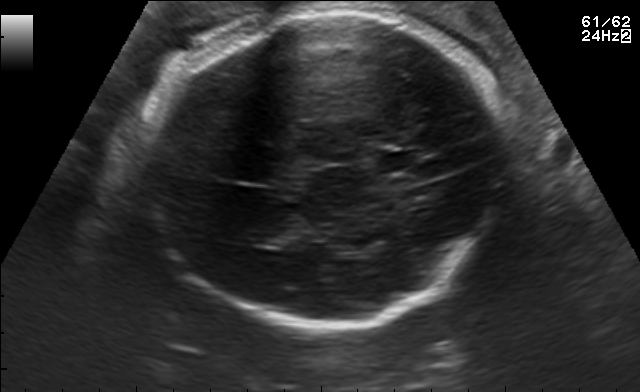
In this fetal brain, trans-thalamic plane, give the bounding box of the cavum septum pellucidum.

[375,149,417,174]